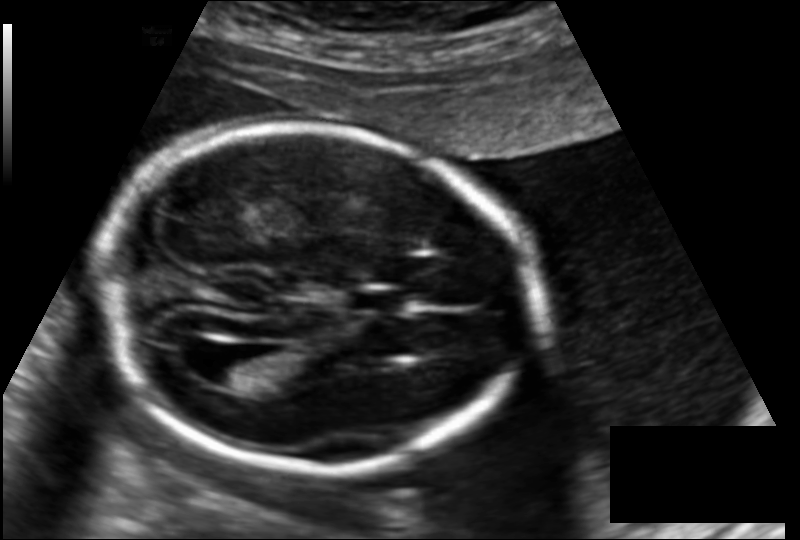
Fetal head ultrasound. Image width: 115.9 mm. Locate the cavum septum pellucidum.

CSP: [346,286,409,314]